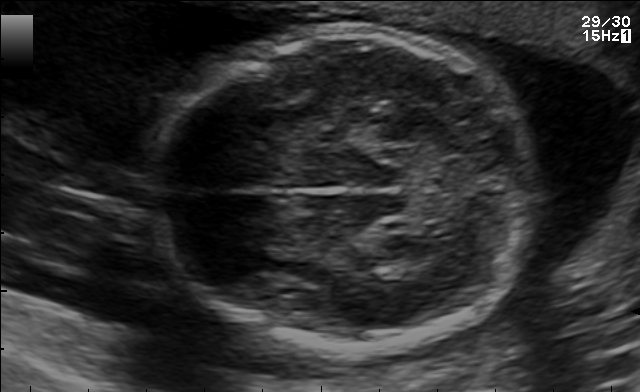
Fetal brain, trans-thalamic plane. Locate the fetal head.

Head: [151,31,538,350]